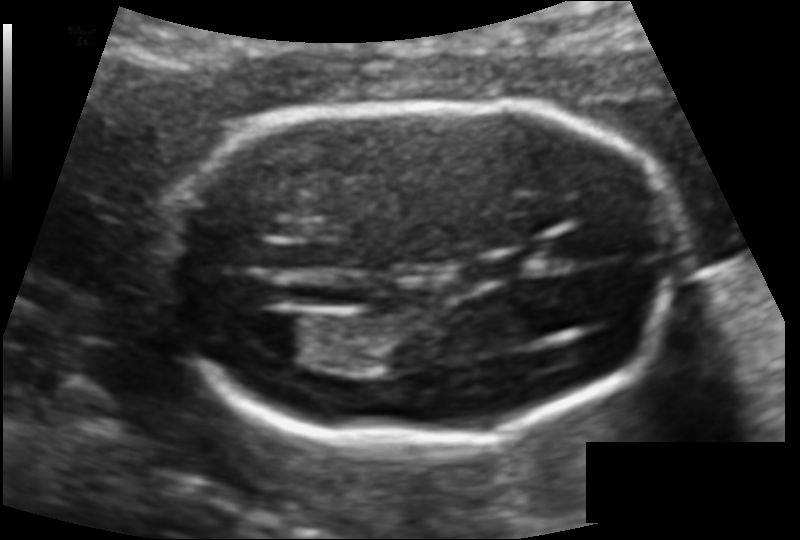
In this fetal head ultrasound, give bounding boxes for the head outline, cavum septum pellucidum (CSP), and lateral ventricle (LV), where visible. Image width: 87.1 mm.

Head: [154,104,681,438]
CSP: [545,221,611,271]
Lateral ventricle: [229,307,312,359]